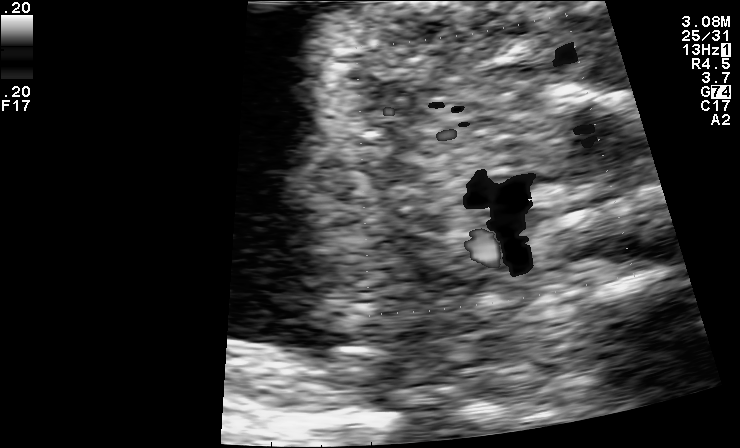
Which standard ultrasound plane is shown: fetal abdomen, fetal brain, fetal femur, fetal thorax, maternal cervix, or other? If it's fetal brain and one of the three standard brain planes (trans-thalamic, trans-cerebellum, trans-ventricular), name which.

Other